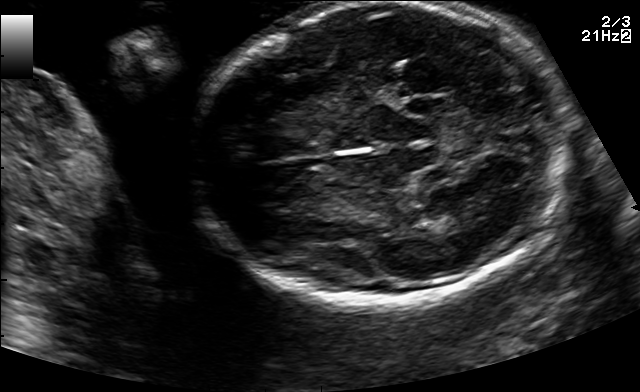
Fetal brain, trans-thalamic plane. Give [x1,y1,x2,y2] bounding boxes for each visible structure among: fetal head, CSP, LV.

Head: [192,3,573,301]